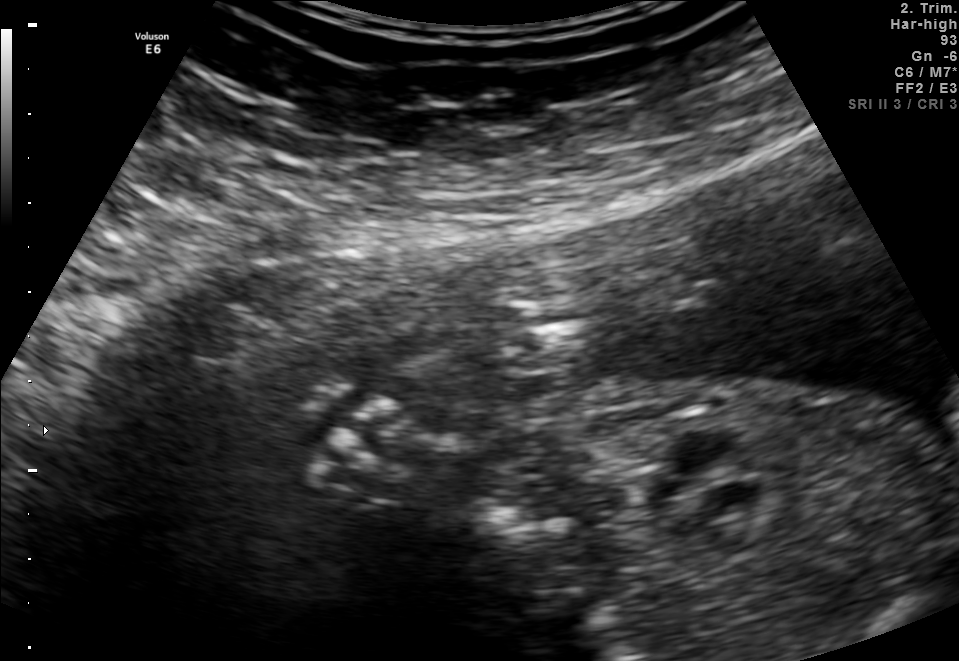
This is a 2D ultrasound frame. Does it show fetal abdomen, fetal brain, fetal femur, fetal thorax, maternal cervix, or other? If it's fetal brain and one of the three standard brain planes (trans-thalamic, trans-cerebellum, trans-ventricular), name which.

Other